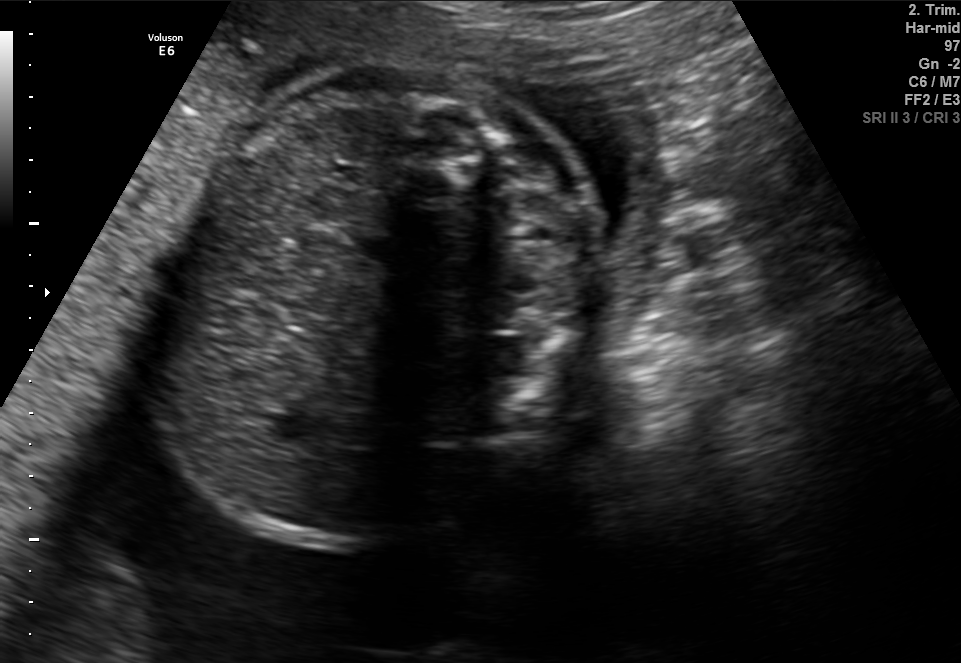
Which standard ultrasound plane is shown: fetal abdomen, fetal brain, fetal femur, fetal thorax, maternal cervix, or other? If it's fetal brain and one of the three standard brain planes (trans-thalamic, trans-cerebellum, trans-ventricular), name which.

Other